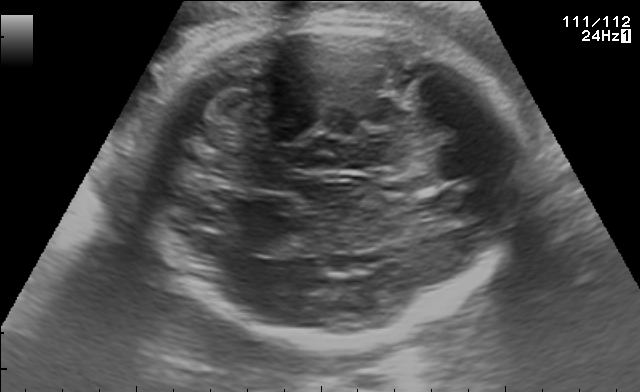
In this fetal brain, trans-cerebellum plane, give bounding boxes for the head outline, cavum septum pellucidum (CSP), and lateral ventricle (LV), where visible.

Head: [143,12,525,342]